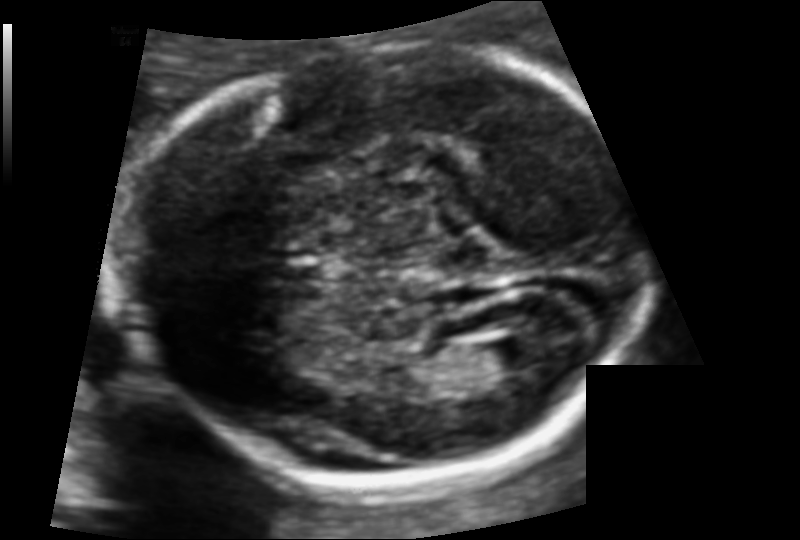
What is the fetal head circumference? Image width is 84.2 mm.

163.7 mm